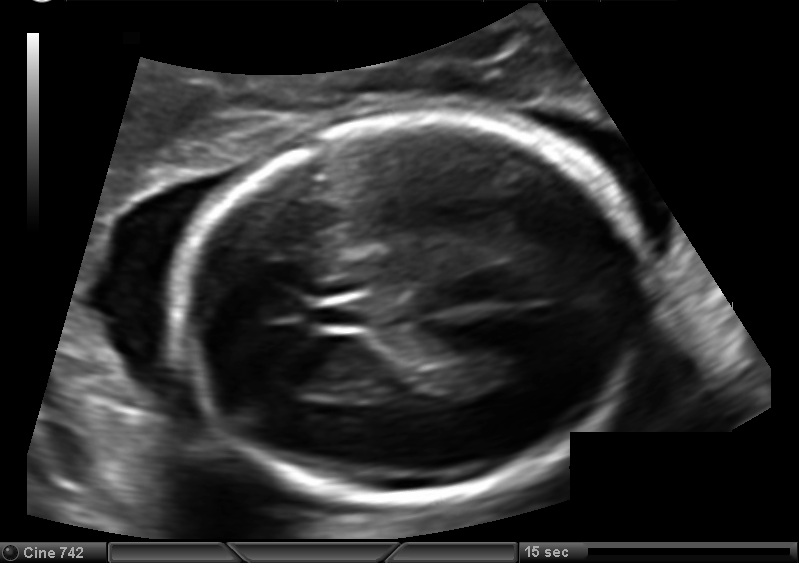
Fetal head ultrasound. Image width: 101.4 mm. Locate the lateral ventricle.

Lateral ventricle: [465,339,536,392]